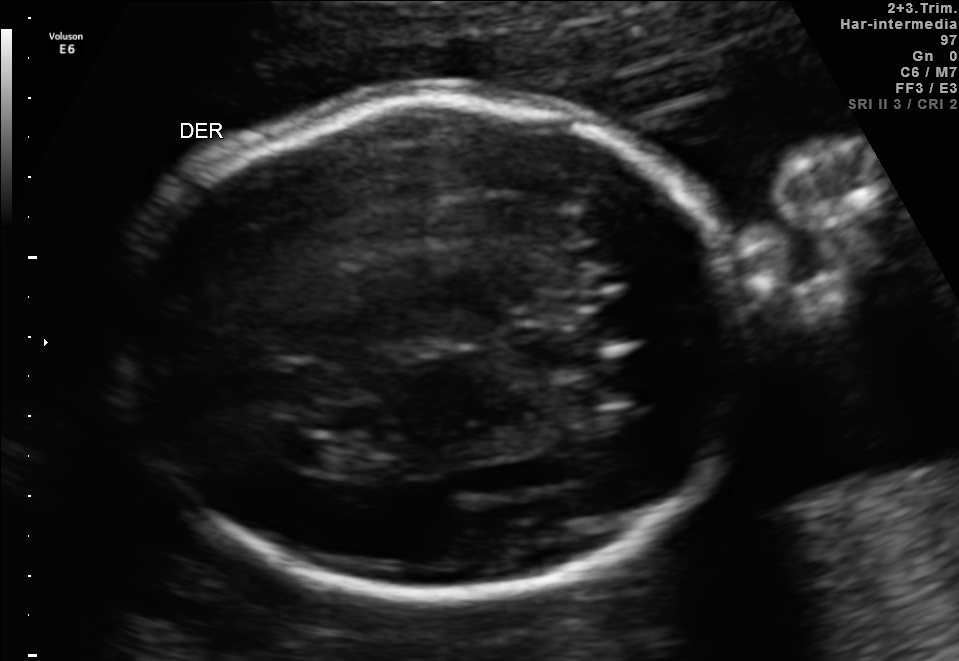
Fetal brain, trans-ventricular plane. Locate the fetal head.

Head: [105,86,770,603]